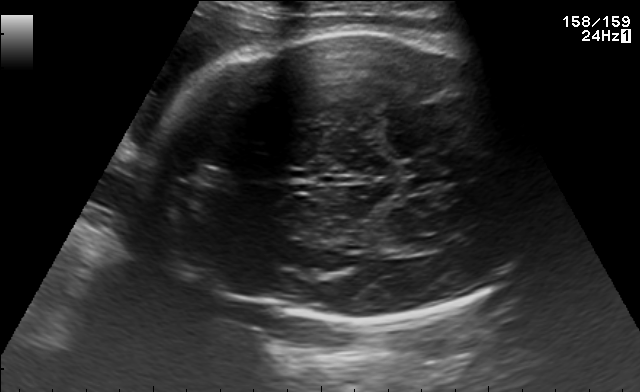
In this fetal brain, trans-thalamic plane, give the bounding box of the fetal head.

[141,27,532,324]